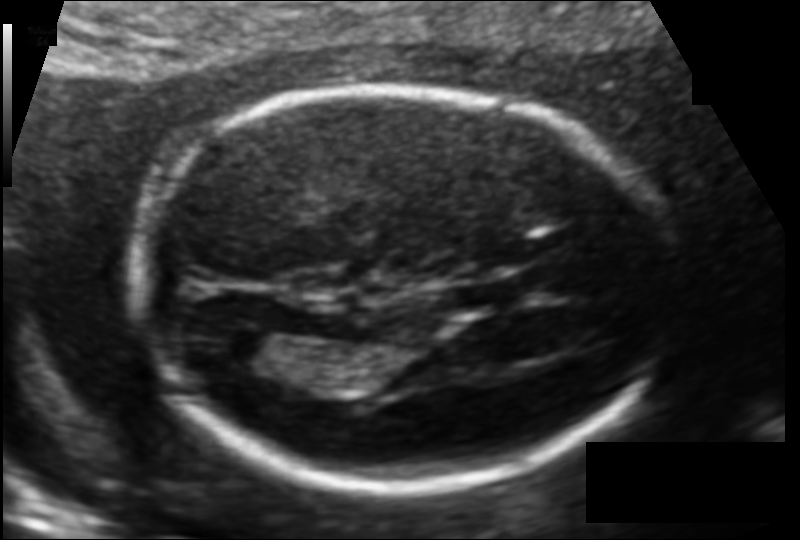
Fetal head ultrasound. Image width: 87.0 mm. Locate the fetal head.

Head: [138,88,665,489]